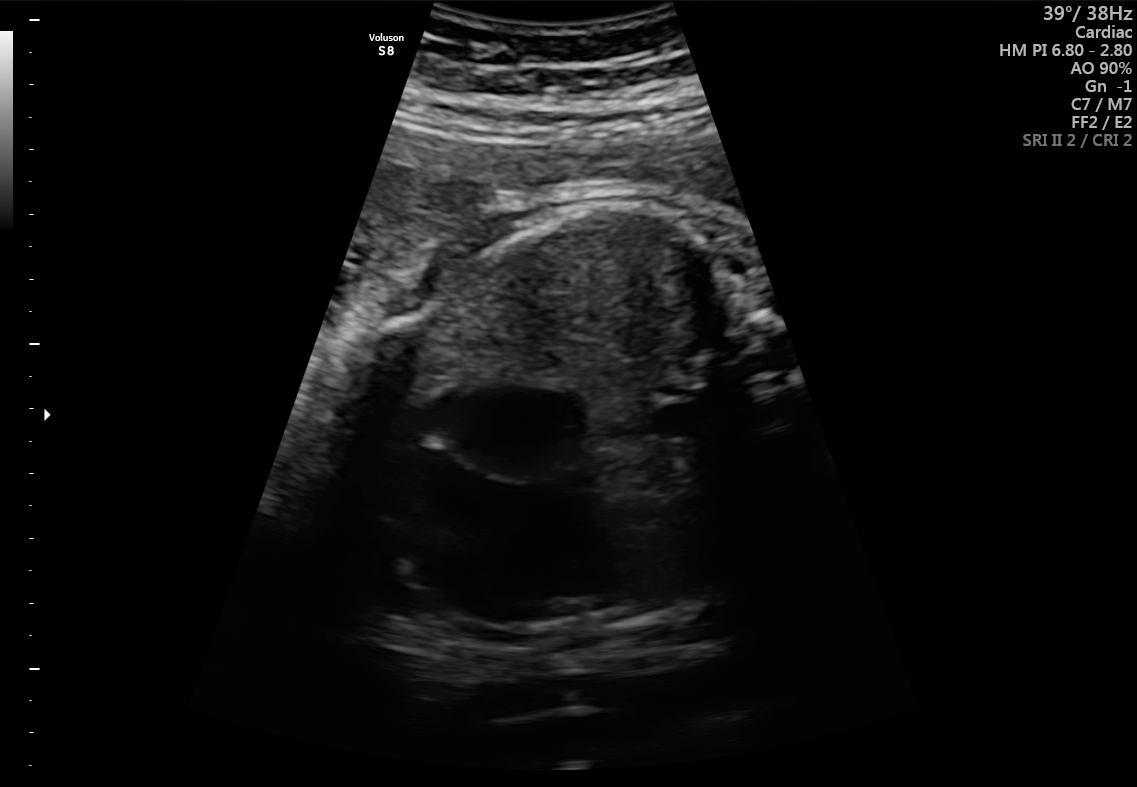
Classify this ultrasound image as one of these — fetal abdomen, fetal brain, fetal femur, fetal thorax, maternal cervix, or other. If it's fetal brain and one of the three standard brain planes (trans-thalamic, trans-cerebellum, trans-ventricular), name which.

Fetal thorax